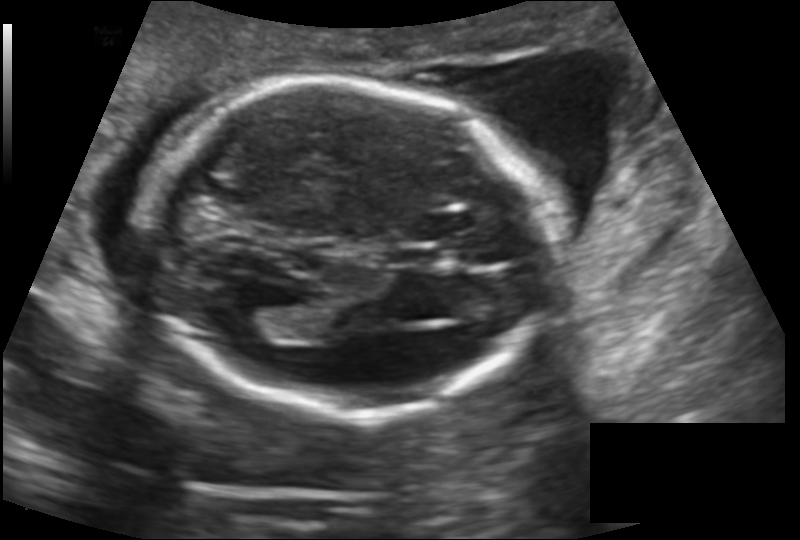
Fetal head ultrasound. Image width: 116.4 mm. Give [x1,y1,x2,y2] bounding boxes for each visible structure among: fetal head, CSP, LV.

Head: [141,79,549,413]
CSP: [392,247,446,268]
Lateral ventricle: [229,306,285,340]